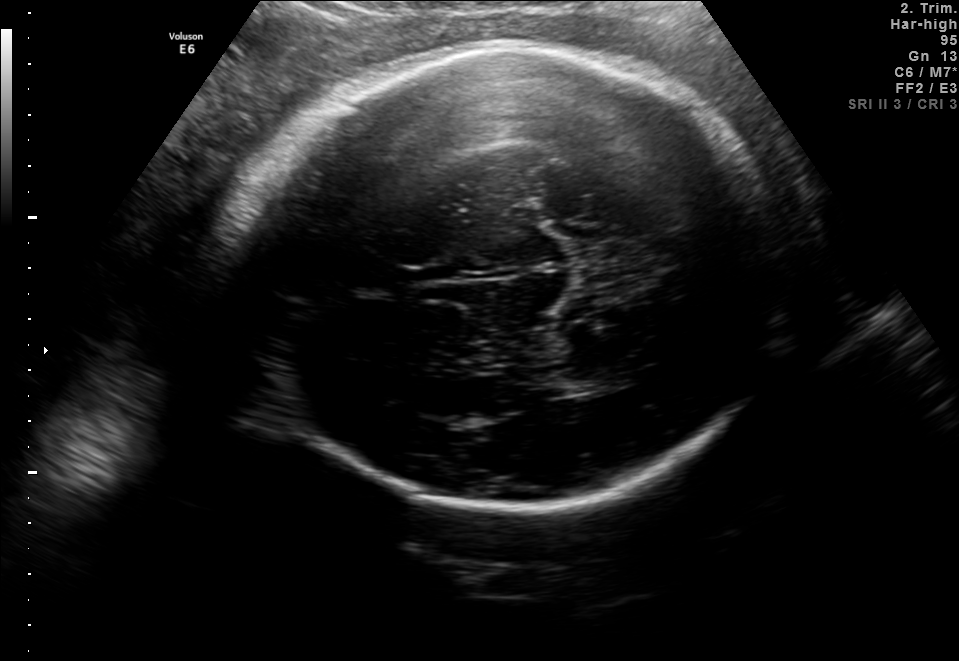
Fetal brain, trans-thalamic plane. Where is the fetal head?

Head bounding box: [224,46,785,511]